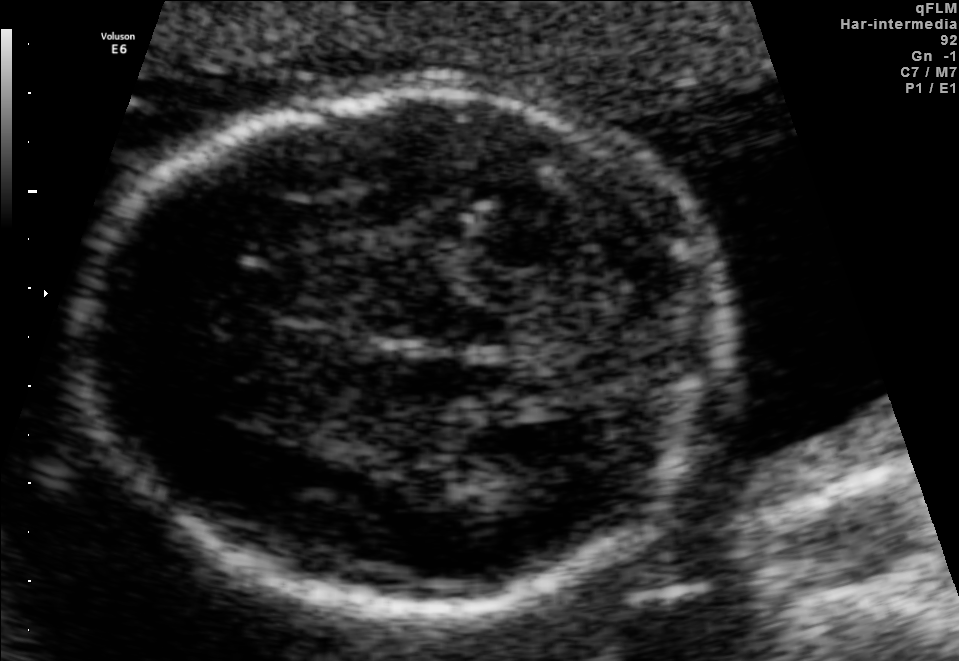
Identify the standard plane in this ultrasound image: fetal abdomen, fetal brain, fetal femur, fetal thorax, maternal cervix, or other. If it's fetal brain and one of the three standard brain planes (trans-thalamic, trans-cerebellum, trans-ventricular), name which.

Fetal brain (trans-thalamic plane)